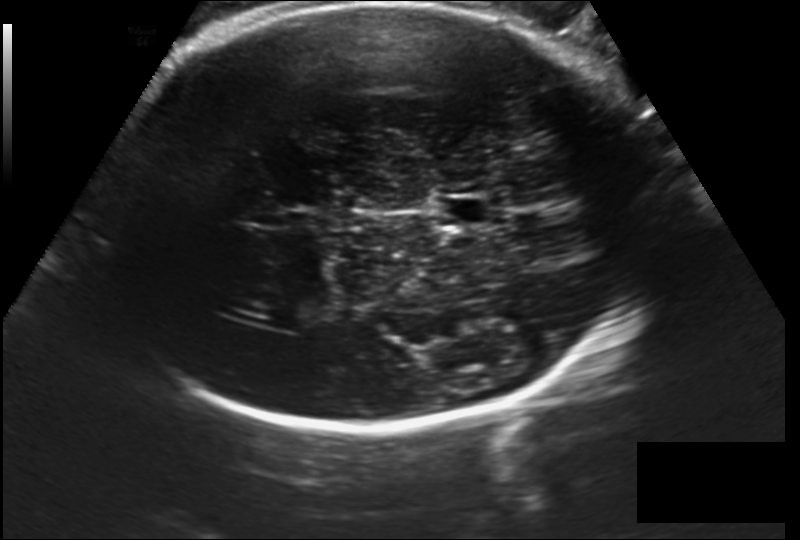
Fetal head ultrasound. Image width: 162.0 mm. Where is the cavum septum pellucidum?

CSP bounding box: [434,194,490,228]